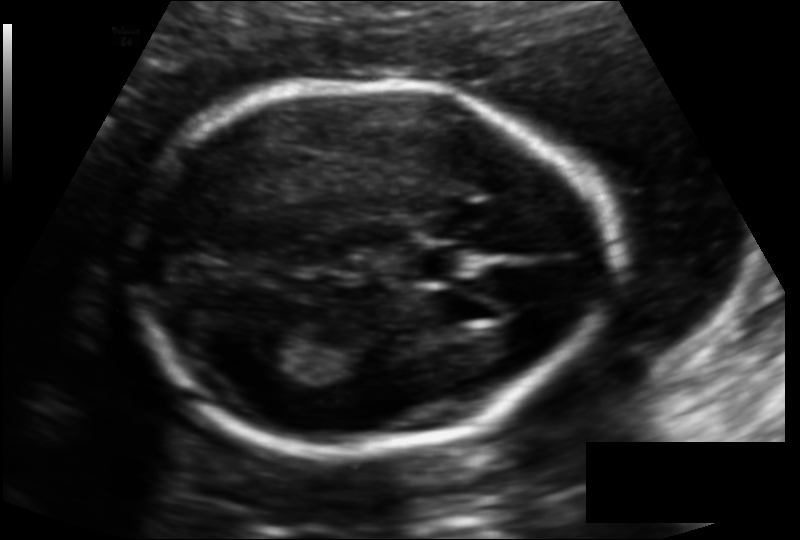
Fetal head ultrasound. Image width: 96.8 mm. Where is the cavum septum pellucidum?

CSP bounding box: [406,242,468,282]